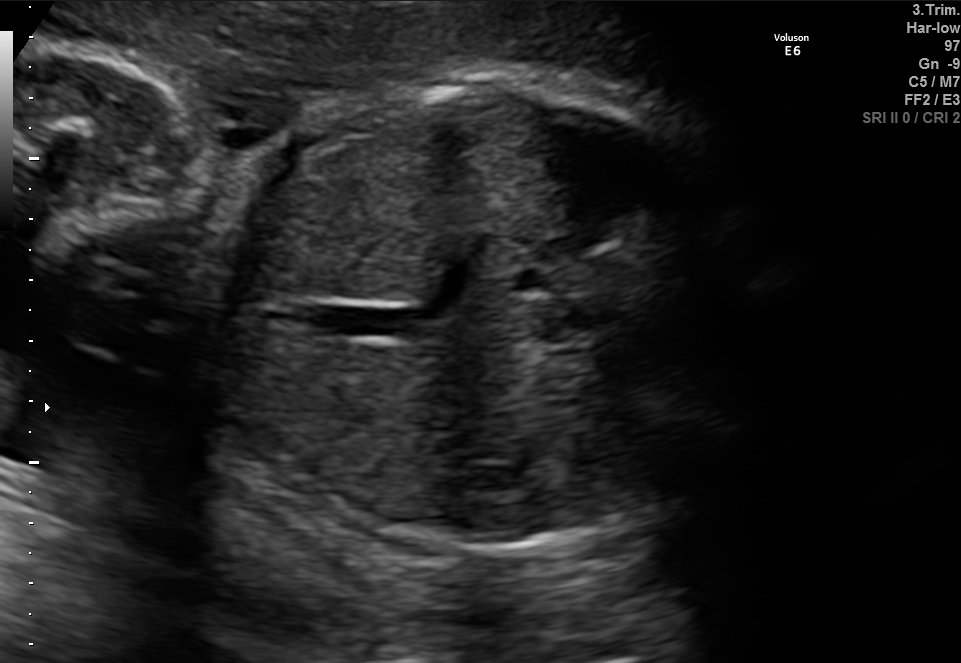
Classify this ultrasound image as one of these — fetal abdomen, fetal brain, fetal femur, fetal thorax, maternal cervix, or other. If it's fetal brain and one of the three standard brain planes (trans-thalamic, trans-cerebellum, trans-ventricular), name which.

Fetal abdomen